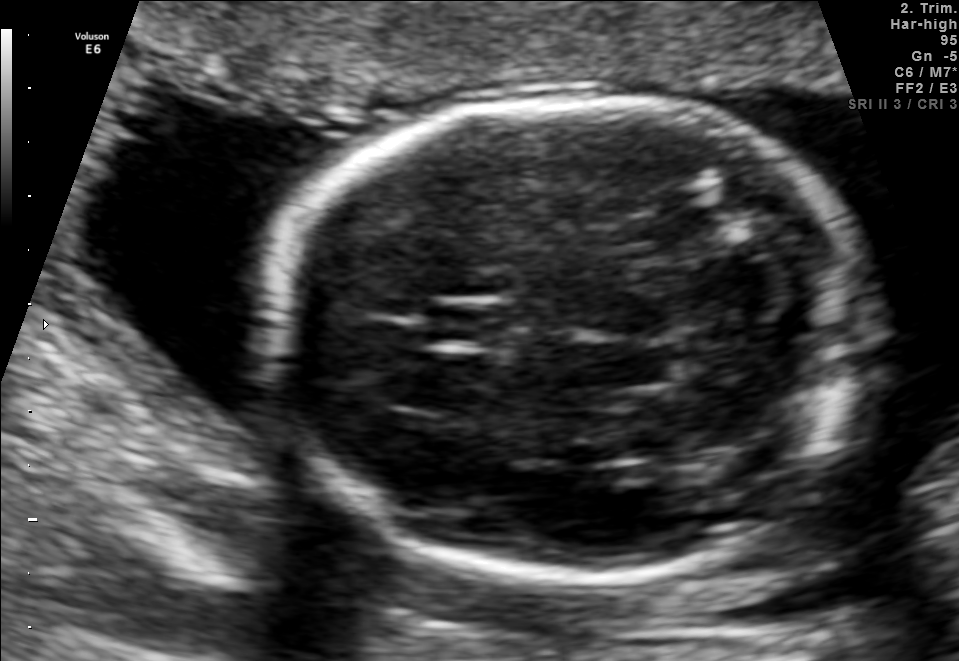
In this fetal brain, trans-cerebellum plane, give bounding boxes for the head outline, cavum septum pellucidum (CSP), and lateral ventricle (LV), where visible.

Head: [268,101,867,576]